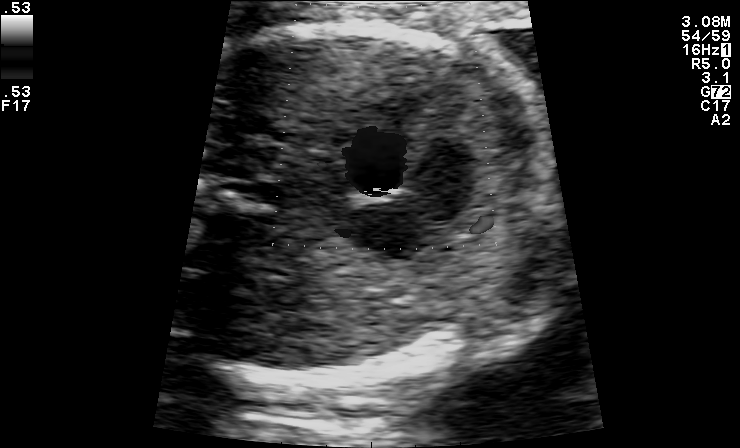
Which standard ultrasound plane is shown: fetal abdomen, fetal brain, fetal femur, fetal thorax, maternal cervix, or other? If it's fetal brain and one of the three standard brain planes (trans-thalamic, trans-cerebellum, trans-ventricular), name which.

Other